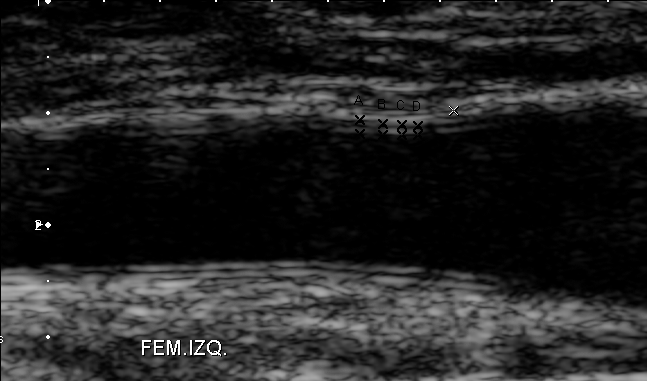
This is a 2D ultrasound frame. Does it show fetal abdomen, fetal brain, fetal femur, fetal thorax, maternal cervix, or other? If it's fetal brain and one of the three standard brain planes (trans-thalamic, trans-cerebellum, trans-ventricular), name which.

Other